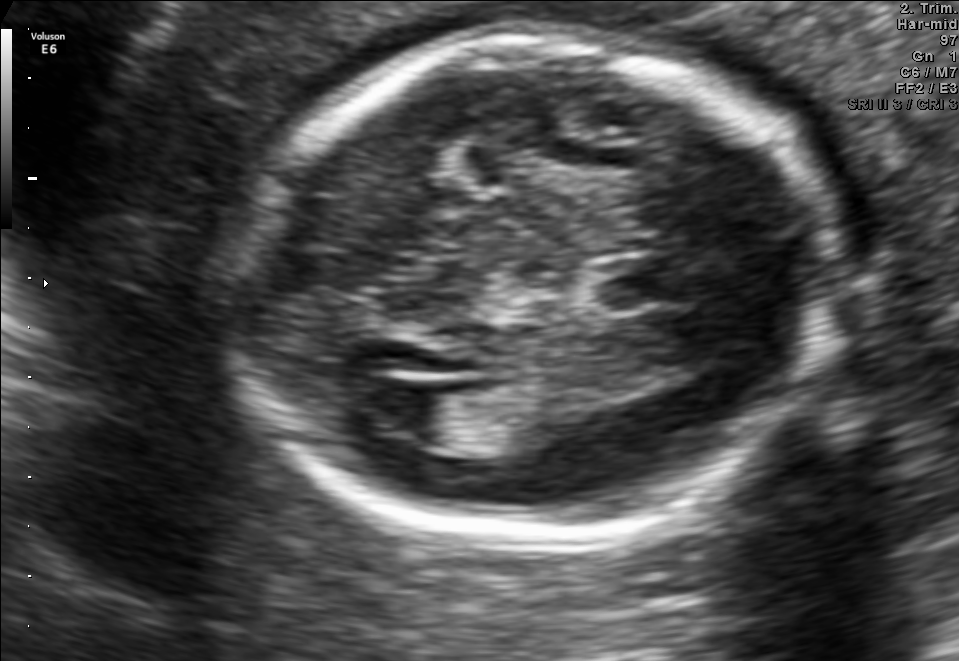
In this fetal brain, trans-ventricular plane, give bounding boxes for the head outline, cavum septum pellucidum (CSP), and lateral ventricle (LV), where visible.

Head: [222,23,859,550]
Lateral ventricle: [363,374,449,441]